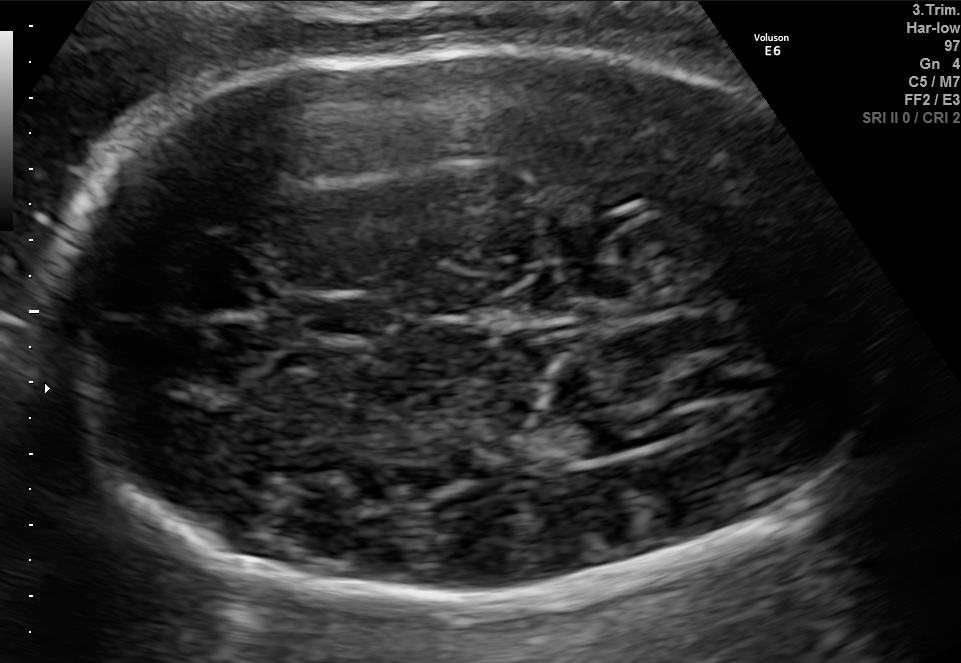
In this fetal brain, trans-thalamic plane, give the bounding box of the fetal head.

[39,46,870,589]